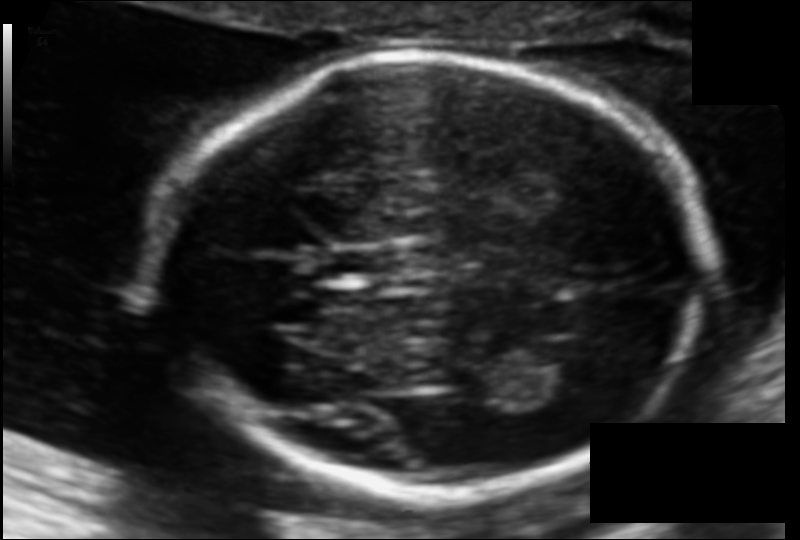
In this fetal head ultrasound, give the bounding box of the cavum septum pellucidum. Image width: 86.8 mm.

[329,249,393,278]